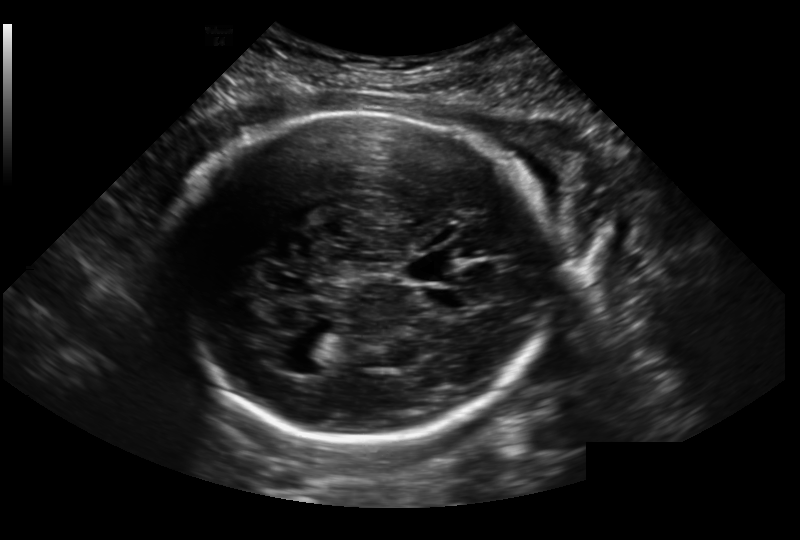
What is the fetal head circumference? Image width is 188.7 mm.

274.9 mm